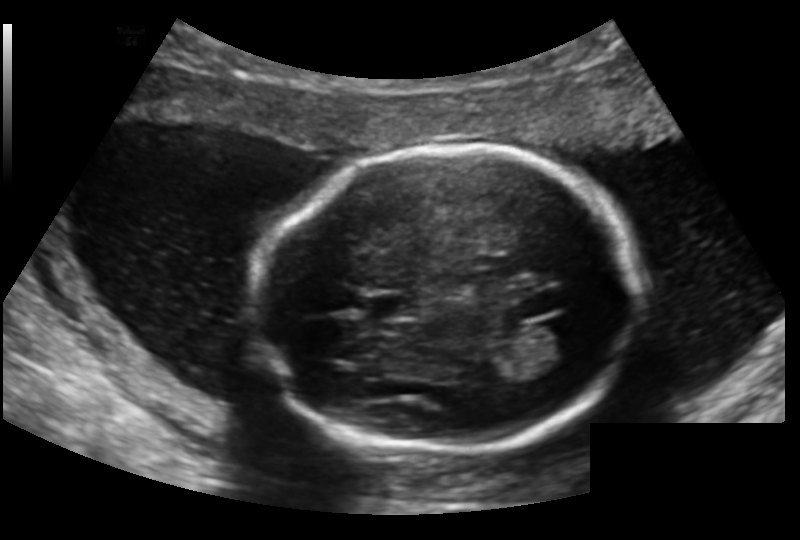
Estimate the fetal head circumference from this 2D ultrasound.

Head circumference: 178.1 mm (image width 127.4 mm).